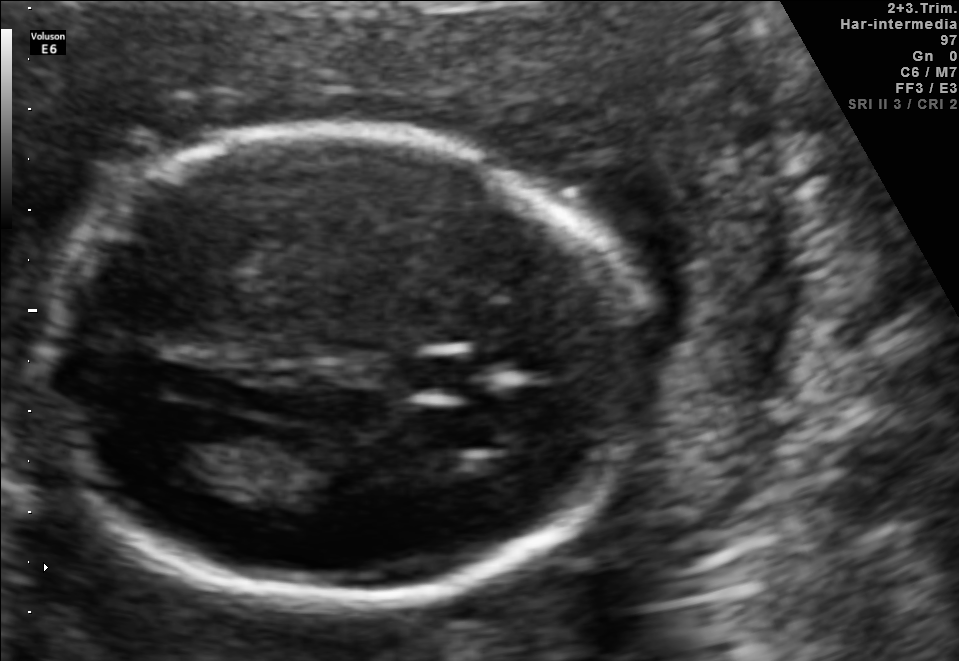
Fetal brain, trans-ventricular plane. Give [x1,y1,x2,y2] bounding boxes for each visible structure among: fetal head, CSP, LV.

Head: [33,118,662,617]
CSP: [412,356,472,391]